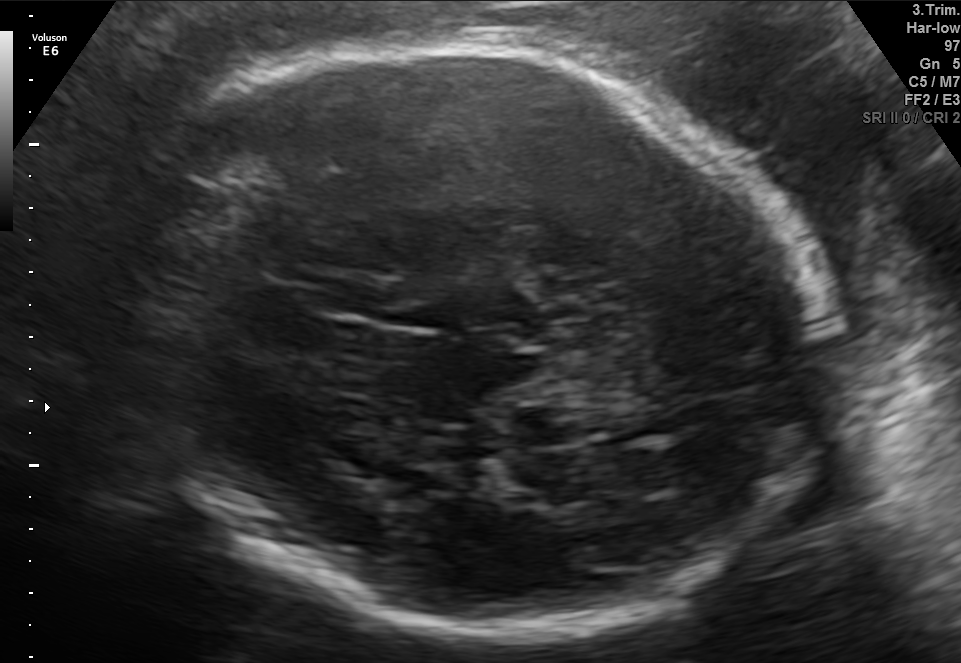
Fetal brain, trans-thalamic plane. Locate the fetal head and, if visible, the cavum septum pellucidum (CSP) and lateral ventricle (LV). Give bounding boxes as [x1,y1,x2,y2].

Head: [121,40,832,635]